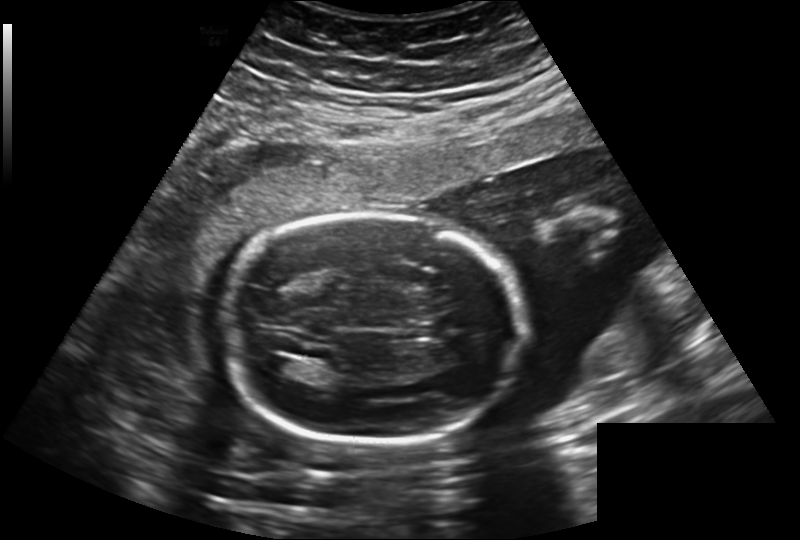
In this fetal head ultrasound, give the bounding box of the fetal head. Image width: 192.6 mm.

[225,214,523,447]